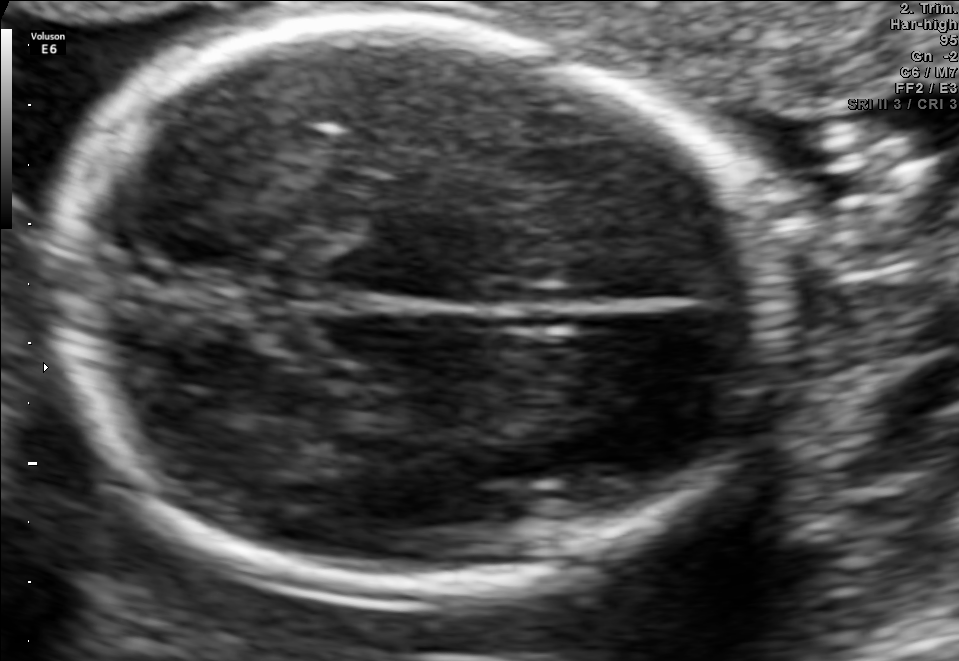
Fetal brain, trans-thalamic plane. Give [x1,y1,x2,y2] bounding boxes for each visible structure among: fetal head, CSP, LV.

Head: [52,23,759,586]